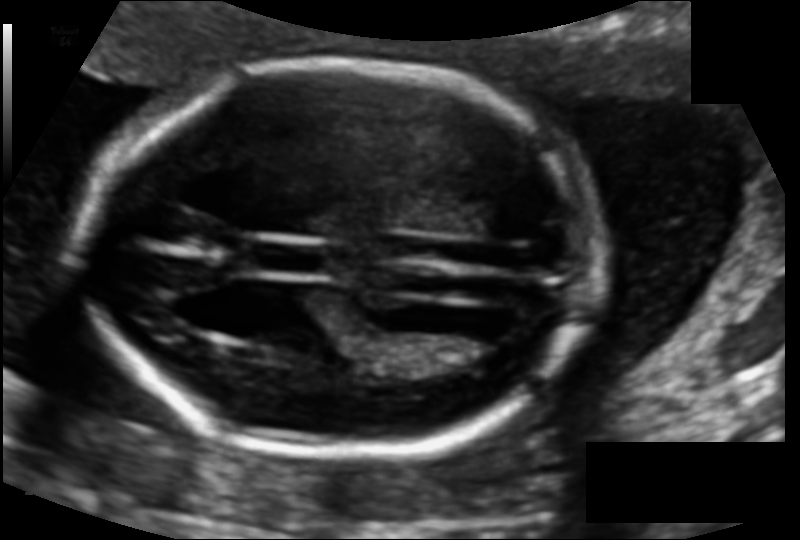
In this fetal head ultrasound, give the bounding box of the cavum septum pellucidum. Image width: 88.3 mm.

[255,239,325,275]